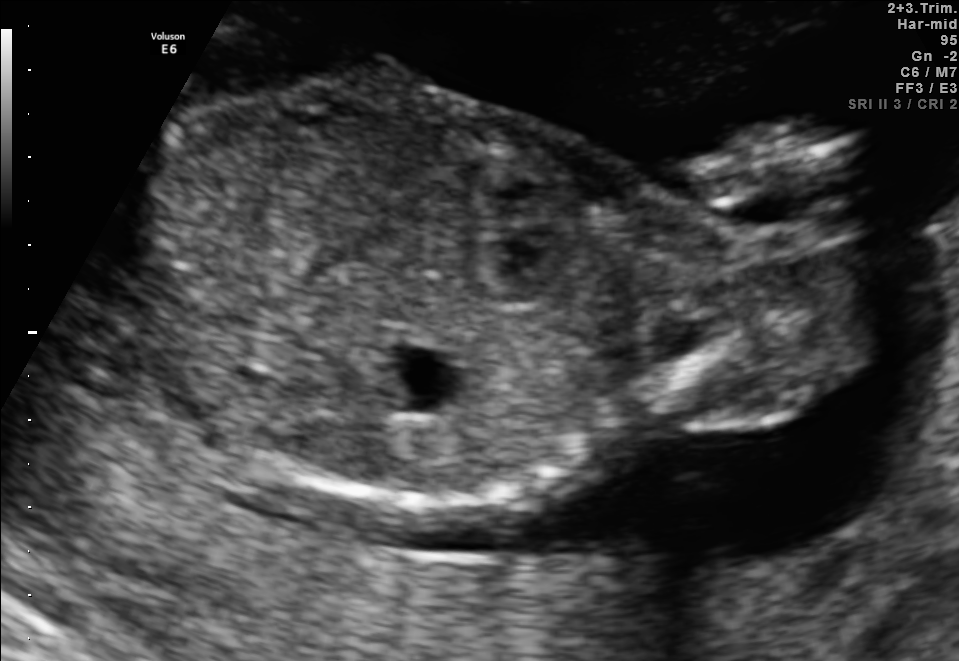
This is a 2D ultrasound frame. Does it show fetal abdomen, fetal brain, fetal femur, fetal thorax, maternal cervix, or other? If it's fetal brain and one of the three standard brain planes (trans-thalamic, trans-cerebellum, trans-ventricular), name which.

Other